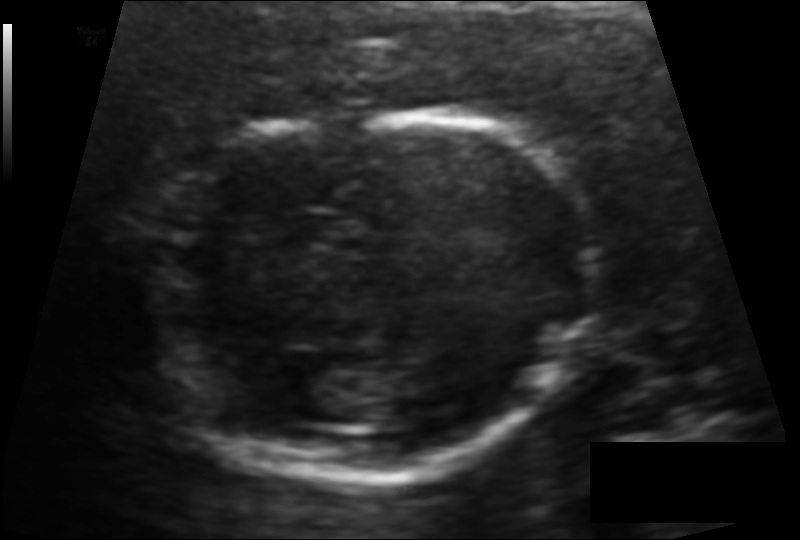
In this fetal head ultrasound, give bounding boxes for the head outline, cavum septum pellucidum (CSP), and lateral ventricle (LV), where visible. Image width: 81.2 mm.

Head: [148,111,601,478]